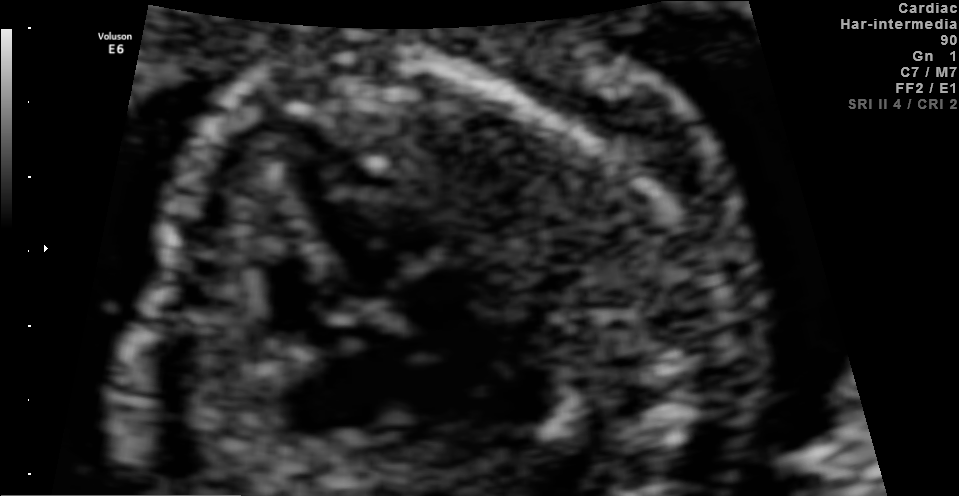
This is a 2D ultrasound frame. Does it show fetal abdomen, fetal brain, fetal femur, fetal thorax, maternal cervix, or other? If it's fetal brain and one of the three standard brain planes (trans-thalamic, trans-cerebellum, trans-ventricular), name which.

Fetal thorax